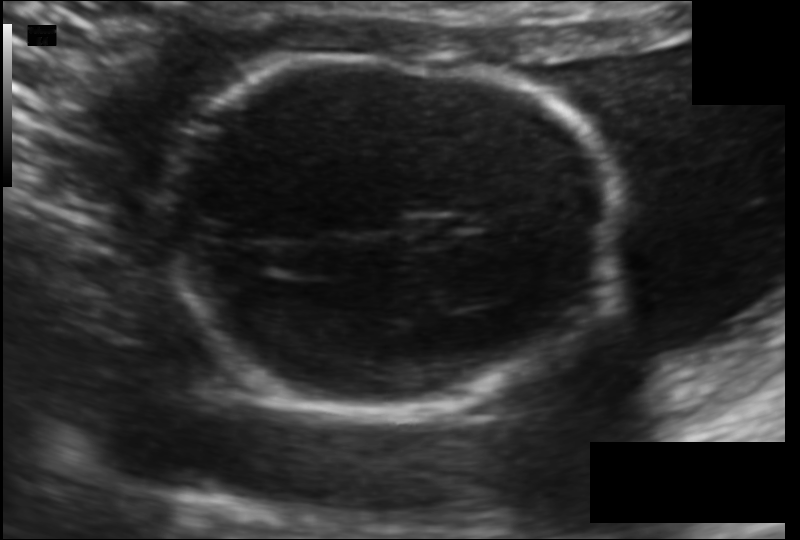
In this fetal head ultrasound, give bounding boxes for the head outline, cavum septum pellucidum (CSP), and lateral ventricle (LV), where visible. Image width: 91.8 mm.

Head: [165,57,620,416]